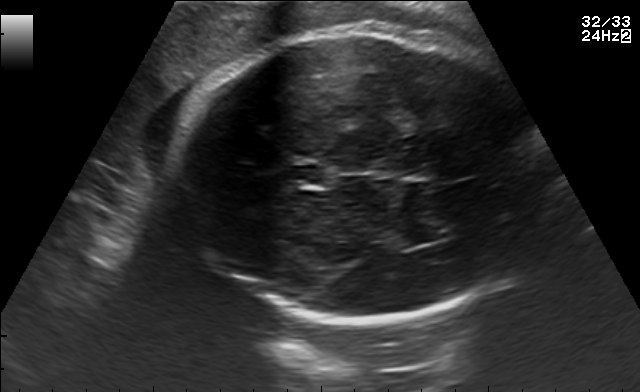
This is a 2D ultrasound frame. Does it show fetal abdomen, fetal brain, fetal femur, fetal thorax, maternal cervix, or other? If it's fetal brain and one of the three standard brain planes (trans-thalamic, trans-cerebellum, trans-ventricular), name which.

Fetal brain (trans-thalamic plane)